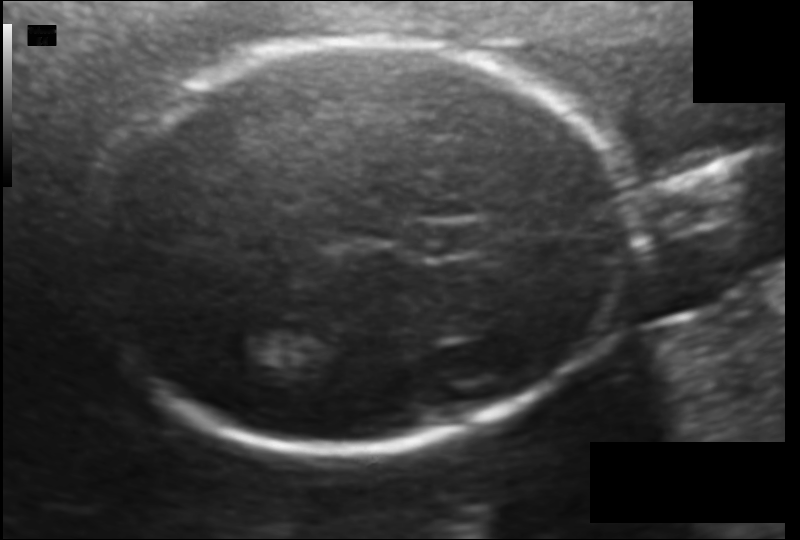
Fetal head ultrasound. Image width: 90.8 mm. Locate the lateral ventricle.

Lateral ventricle: [226,329,295,368]